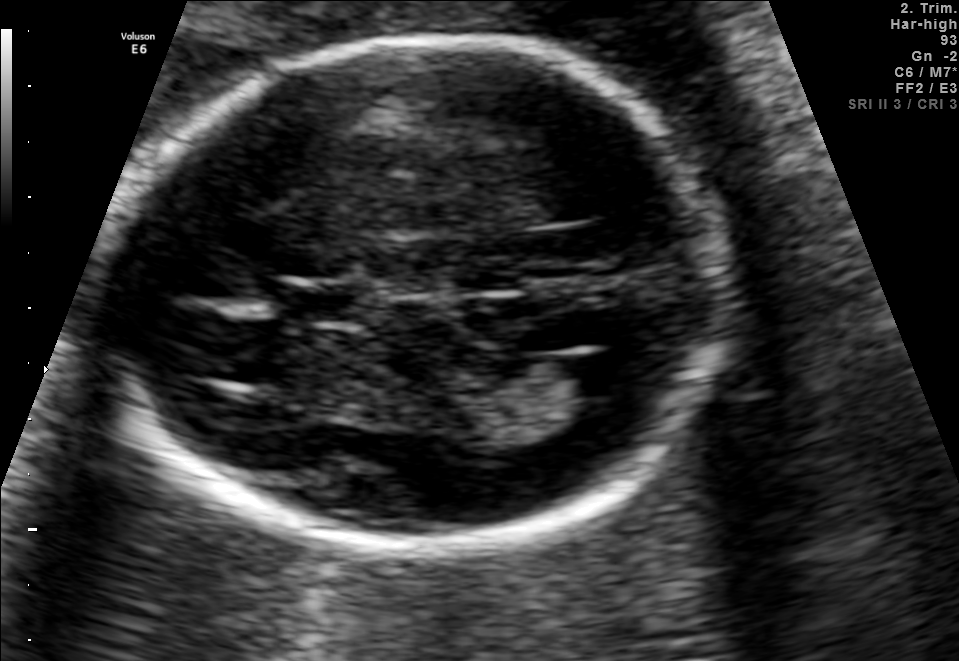
Fetal brain, trans-ventricular plane. Give [x1,y1,x2,y2] bounding boxes for each visible structure among: fetal head, CSP, LV.

Head: [100,31,747,562]
CSP: [289,286,370,322]
Lateral ventricle: [539,347,634,404]